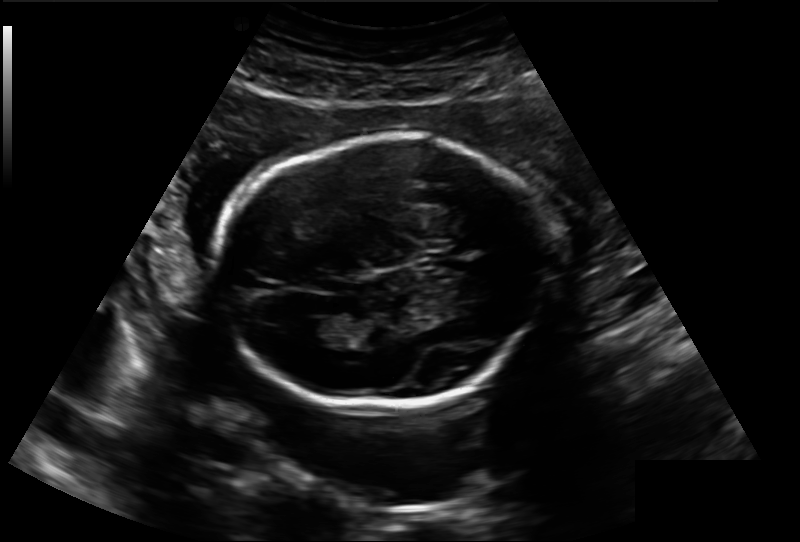
In this fetal head ultrasound, give bounding boxes for the head outline, cavum septum pellucidum (CSP), and lateral ventricle (LV), where visible. Image width: 150.3 mm.

Head: [219,135,542,410]
Lateral ventricle: [298,318,341,344]